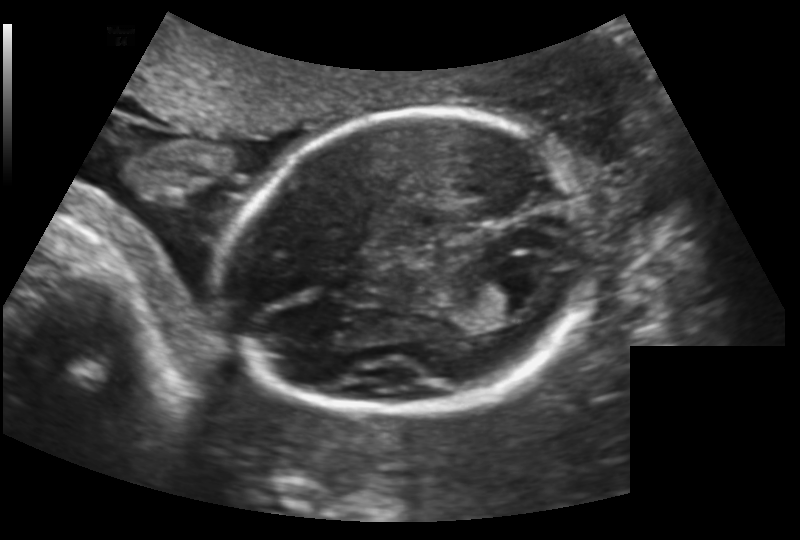
In this fetal head ultrasound, give the bounding box of the fetal head. Image width: 127.5 mm.

[227,110,598,415]